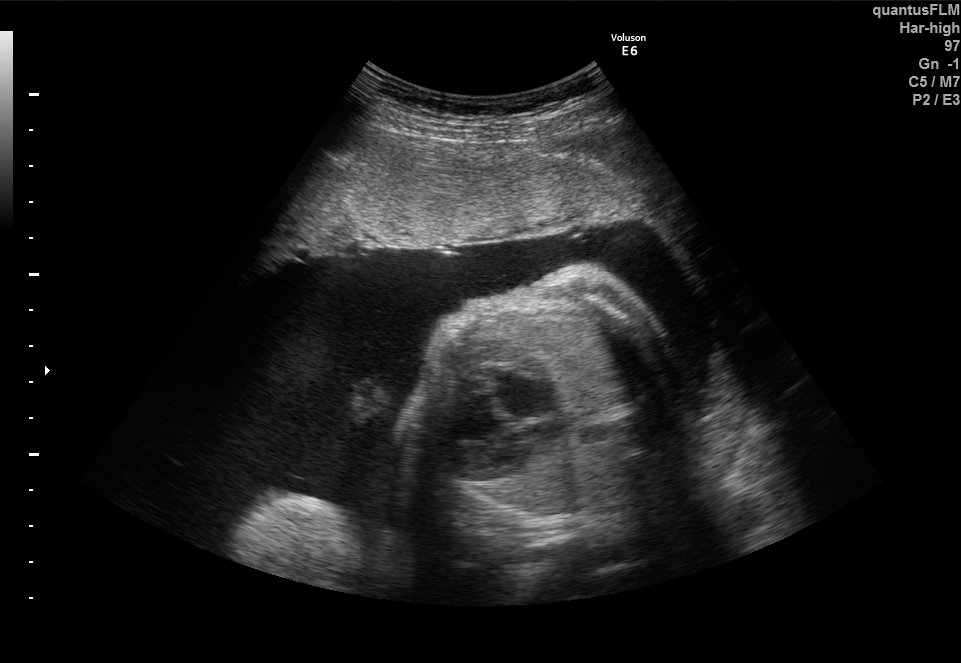
Classify this ultrasound image as one of these — fetal abdomen, fetal brain, fetal femur, fetal thorax, maternal cervix, or other. If it's fetal brain and one of the three standard brain planes (trans-thalamic, trans-cerebellum, trans-ventricular), name which.

Fetal thorax